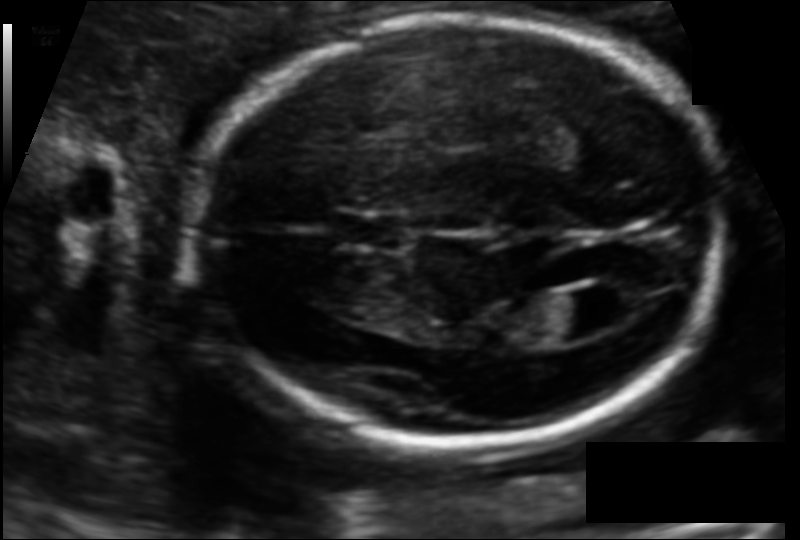
In this fetal head ultrasound, give the bounding box of the cavum septum pellucidum. Image width: 90.0 mm.

[335,211,404,250]